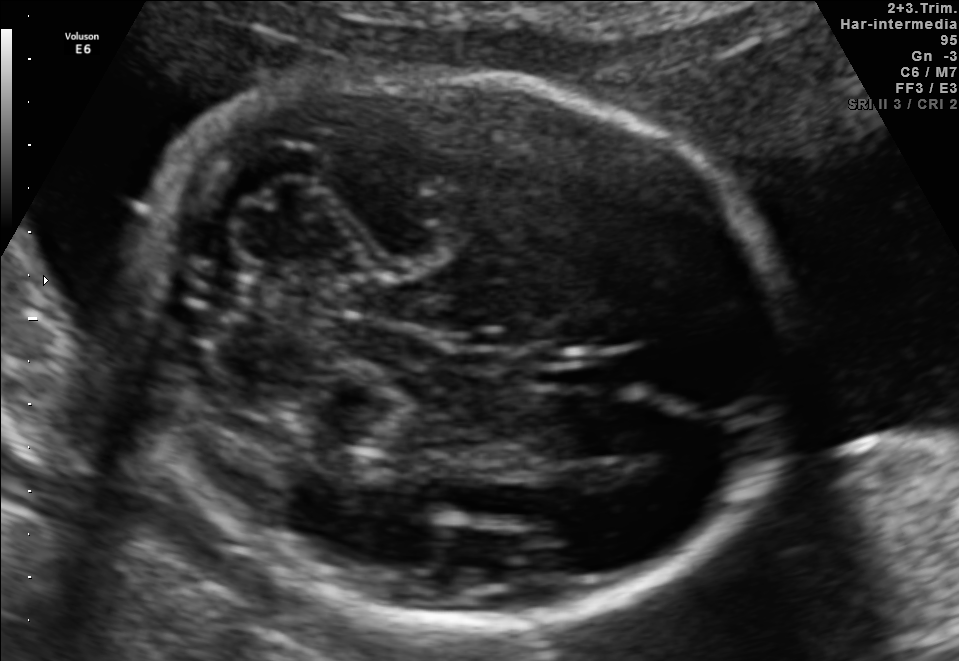
Fetal brain, trans-cerebellum plane. Locate the fetal head.

Head: [128,71,789,630]